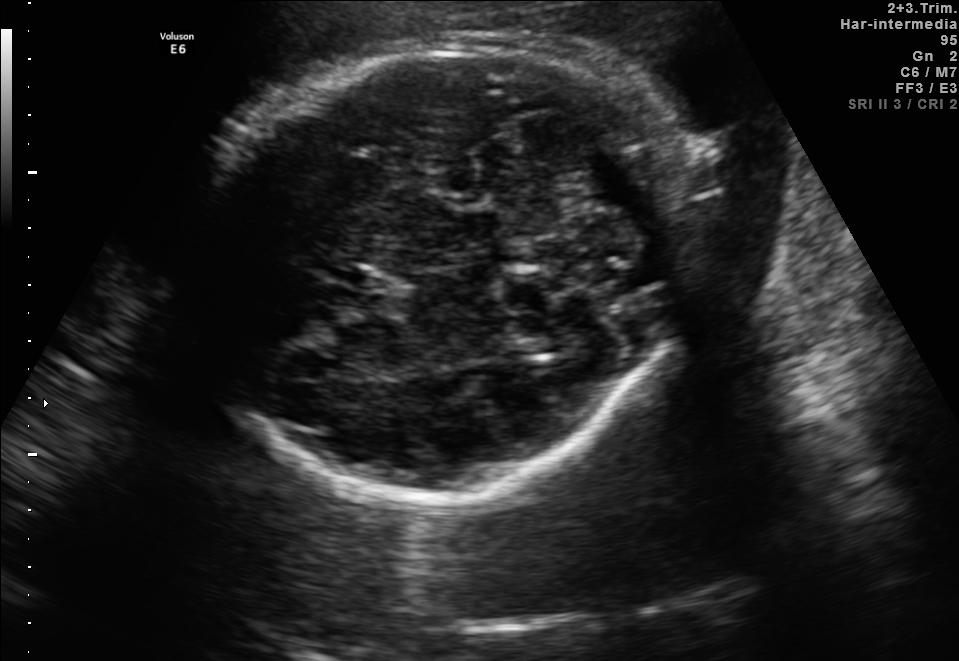
Fetal brain, trans-cerebellum plane. Locate the fetal head.

Head: [193,41,690,496]